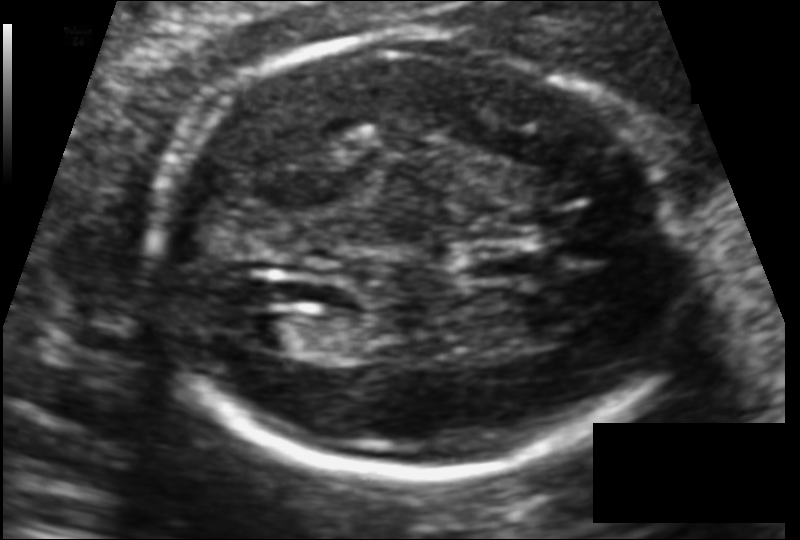
Fetal head ultrasound. Image width: 88.1 mm. Where is the fetal head?

Head bounding box: [146,33,689,477]